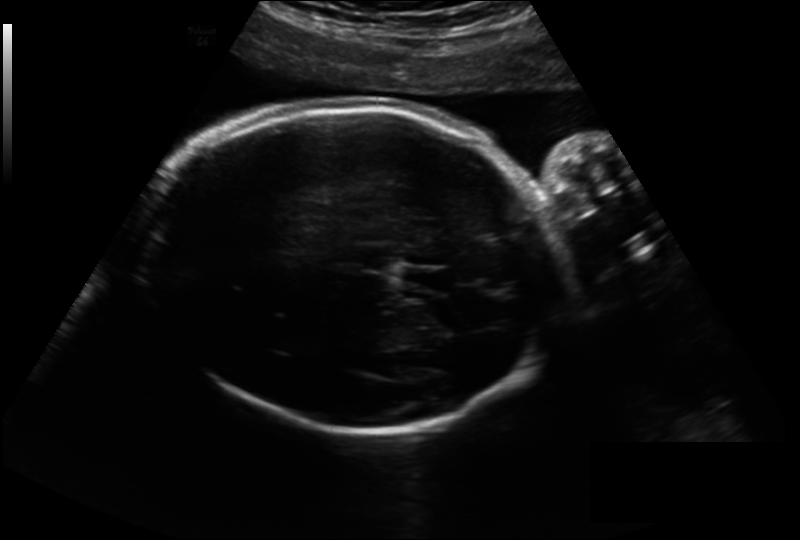
In this fetal head ultrasound, give the bounding box of the cavum septum pellucidum. Image width: 194.6 mm.

[400,266,450,291]